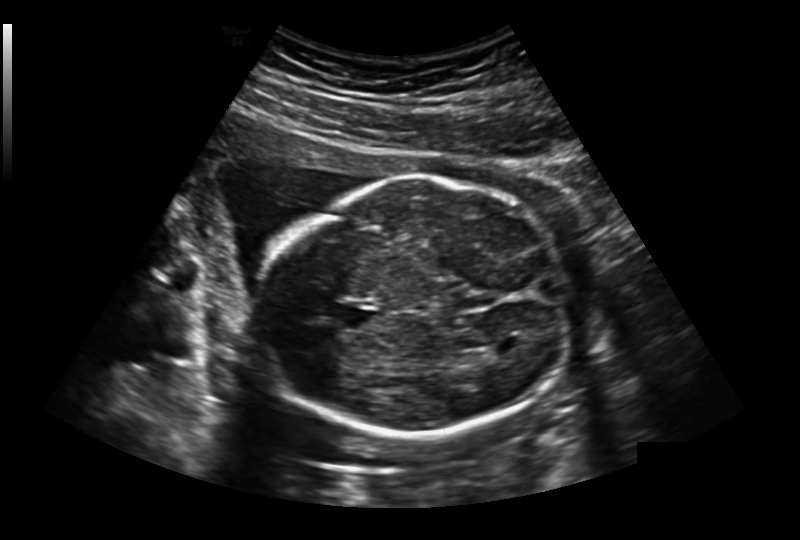
Measure the fetal head circumference shown in this ultrasound image. Image width: 188.6 mm.

Head circumference: 213.2 mm.